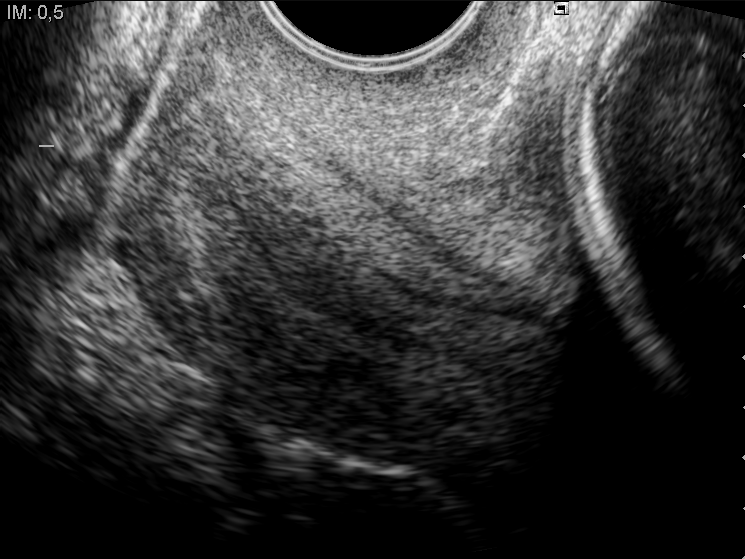
Classify this ultrasound image as one of these — fetal abdomen, fetal brain, fetal femur, fetal thorax, maternal cervix, or other. If it's fetal brain and one of the three standard brain planes (trans-thalamic, trans-cerebellum, trans-ventricular), name which.

Maternal cervix